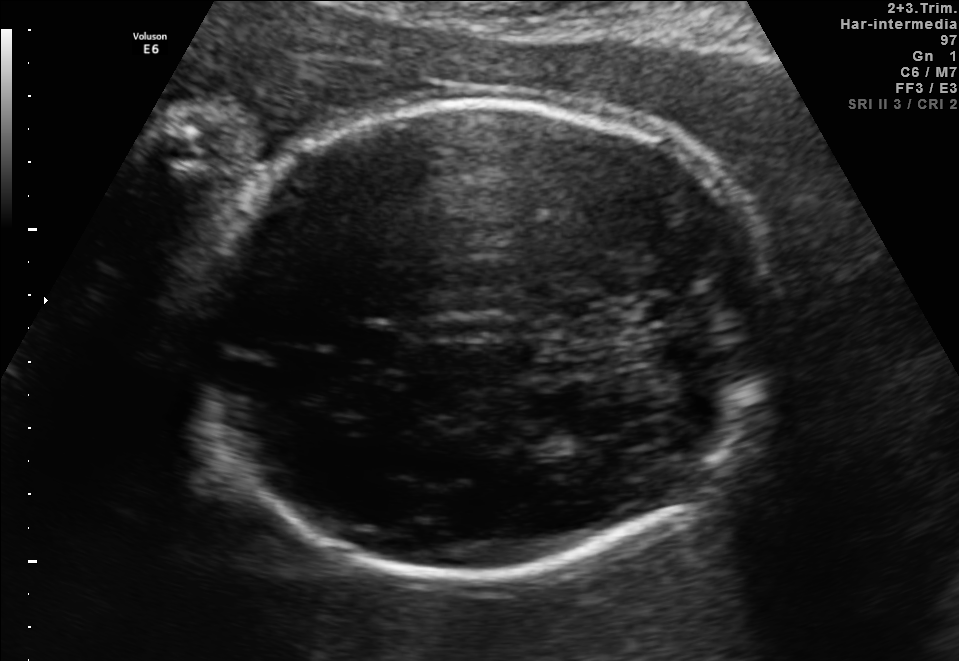
Fetal brain, trans-thalamic plane. Locate the cavum septum pellucidum.

CSP: [340,325,401,357]